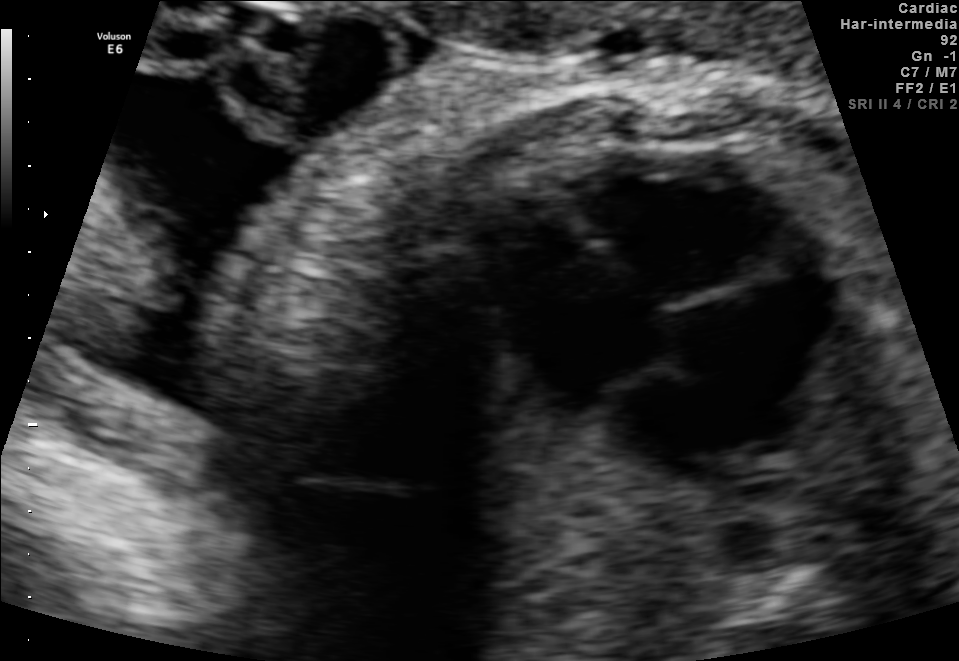
Which standard ultrasound plane is shown: fetal abdomen, fetal brain, fetal femur, fetal thorax, maternal cervix, or other? If it's fetal brain and one of the three standard brain planes (trans-thalamic, trans-cerebellum, trans-ventricular), name which.

Fetal thorax